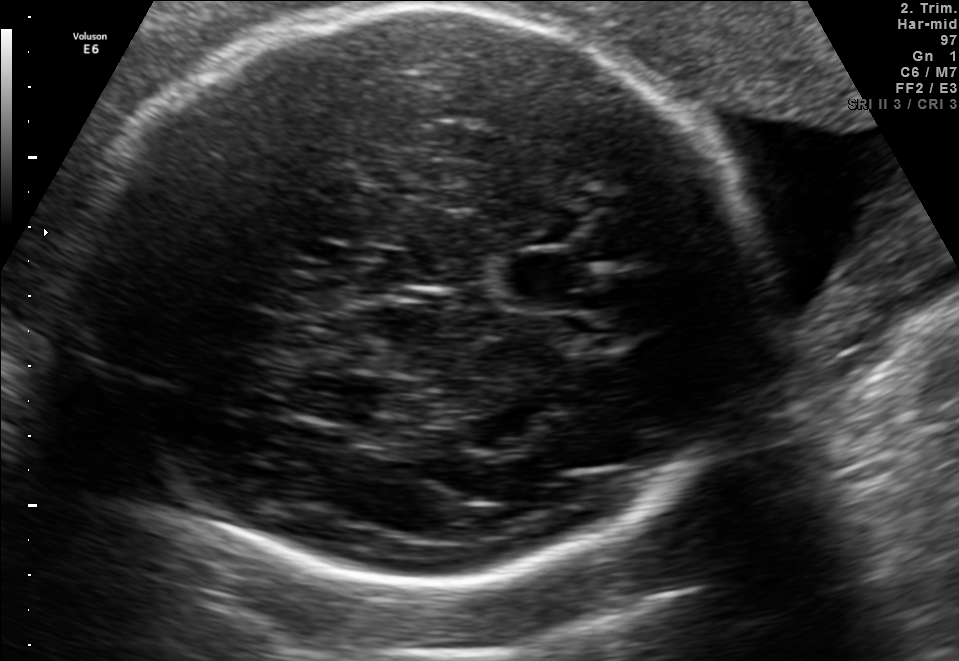
In this fetal brain, trans-thalamic plane, give the bounding box of the cavum septum pellucidum.

[502,251,597,310]